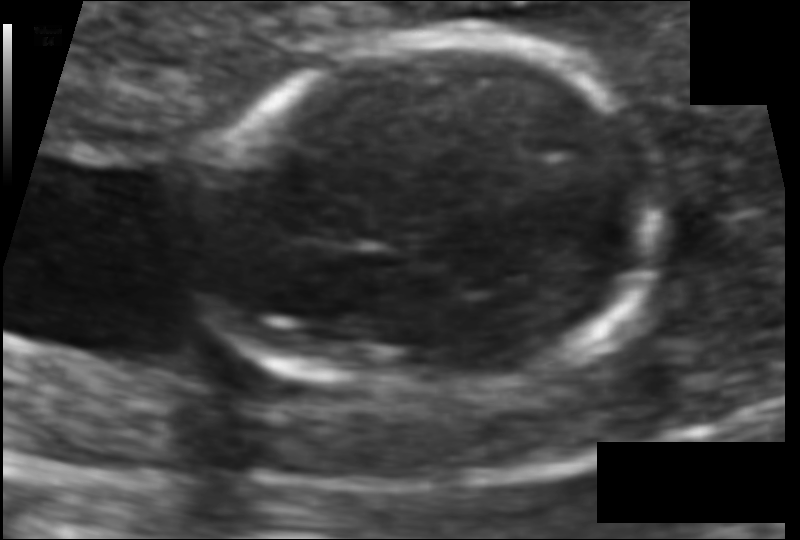
In this fetal head ultrasound, give bounding boxes for the head outline, cavum septum pellucidum (CSP), and lateral ventricle (LV), where visible. Image width: 62.9 mm.

Head: [190,33,657,404]